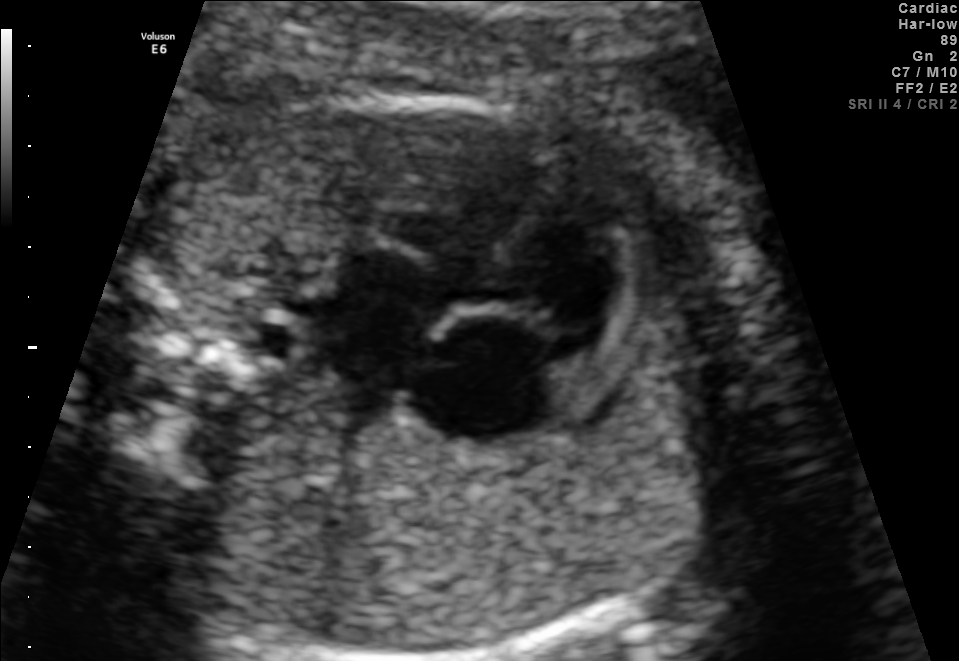
Identify the standard plane in this ultrasound image: fetal abdomen, fetal brain, fetal femur, fetal thorax, maternal cervix, or other. If it's fetal brain and one of the three standard brain planes (trans-thalamic, trans-cerebellum, trans-ventricular), name which.

Fetal thorax